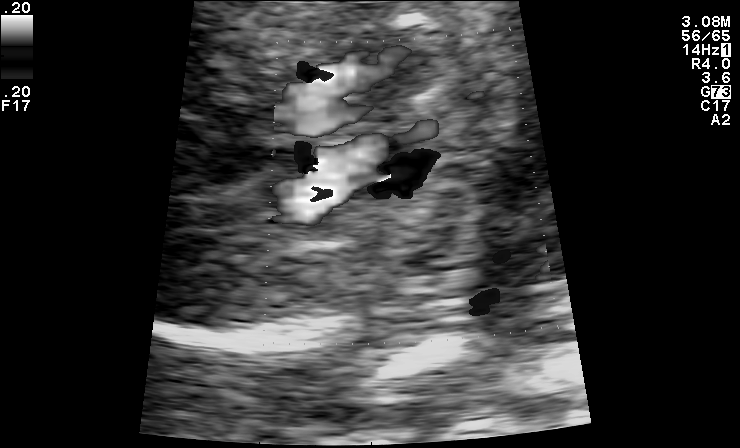
This is a 2D ultrasound frame. Does it show fetal abdomen, fetal brain, fetal femur, fetal thorax, maternal cervix, or other? If it's fetal brain and one of the three standard brain planes (trans-thalamic, trans-cerebellum, trans-ventricular), name which.

Other